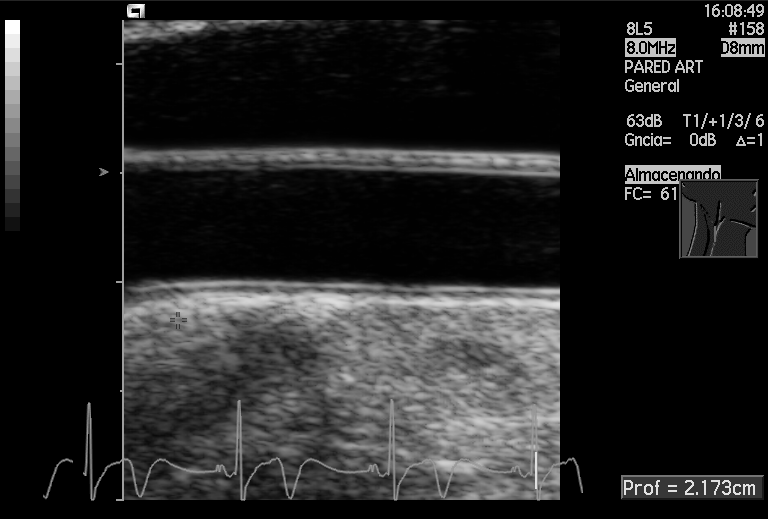
Identify the standard plane in this ultrasound image: fetal abdomen, fetal brain, fetal femur, fetal thorax, maternal cervix, or other. If it's fetal brain and one of the three standard brain planes (trans-thalamic, trans-cerebellum, trans-ventricular), name which.

Other